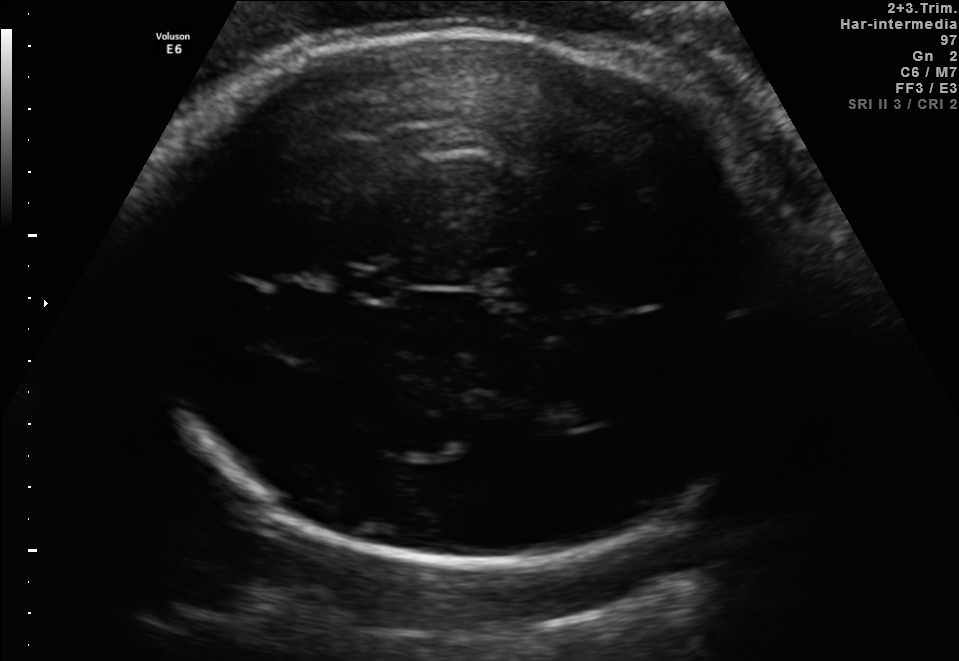
In this fetal brain, trans-thalamic plane, give bounding boxes for the head outline, cavum septum pellucidum (CSP), and lateral ventricle (LV), where visible.

Head: [130,29,799,564]
CSP: [351,270,396,300]
Lateral ventricle: [552,385,621,431]